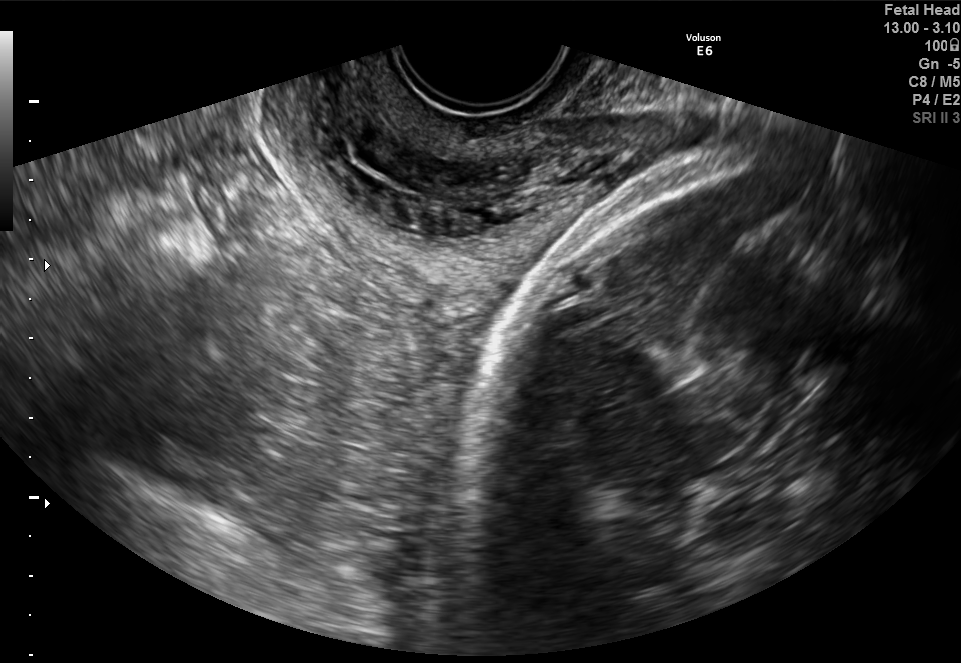
Which standard ultrasound plane is shown: fetal abdomen, fetal brain, fetal femur, fetal thorax, maternal cervix, or other? If it's fetal brain and one of the three standard brain planes (trans-thalamic, trans-cerebellum, trans-ventricular), name which.

Maternal cervix